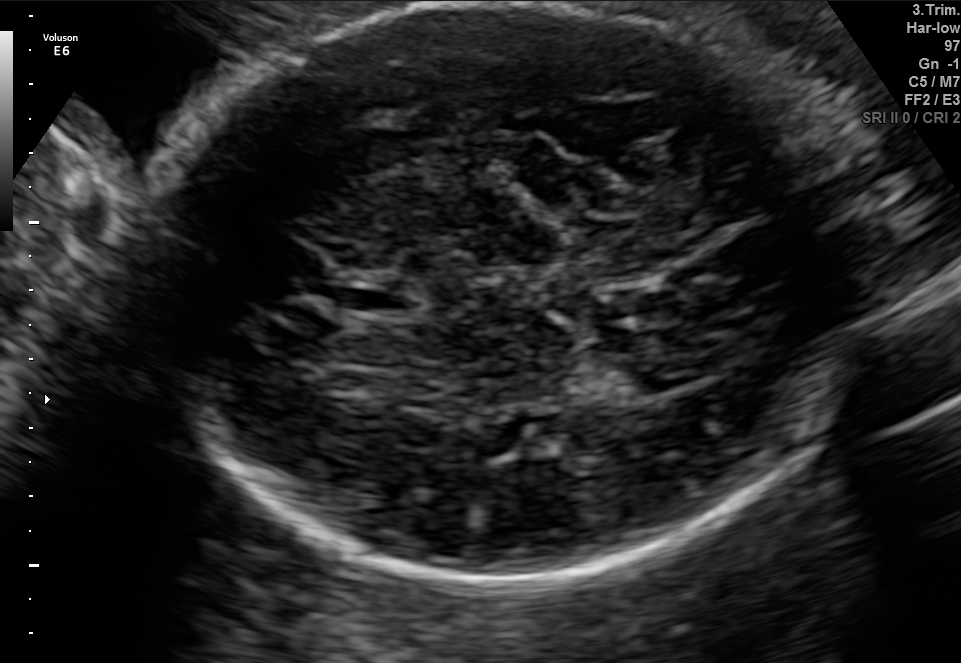
Fetal brain, trans-thalamic plane. Locate the fetal head.

Head: [130,6,875,583]